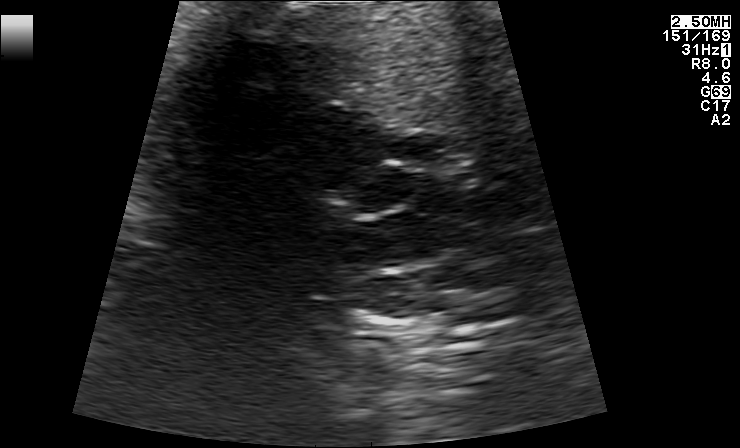
This is a 2D ultrasound frame. Does it show fetal abdomen, fetal brain, fetal femur, fetal thorax, maternal cervix, or other? If it's fetal brain and one of the three standard brain planes (trans-thalamic, trans-cerebellum, trans-ventricular), name which.

Other